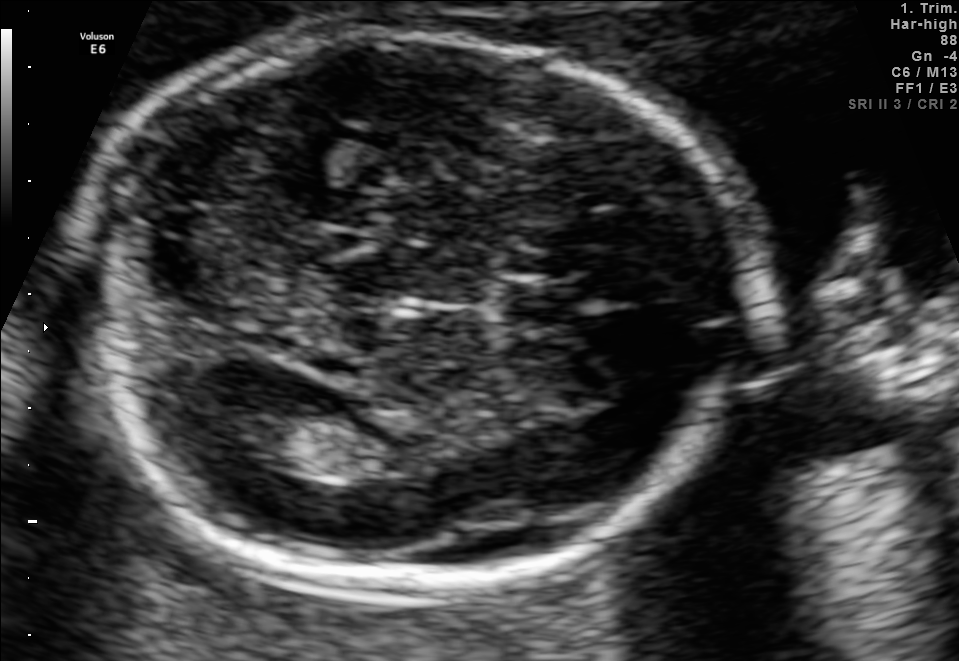
In this fetal brain, trans-ventricular plane, give the bounding box of the cavum septum pellucidum.

[508,285,595,324]